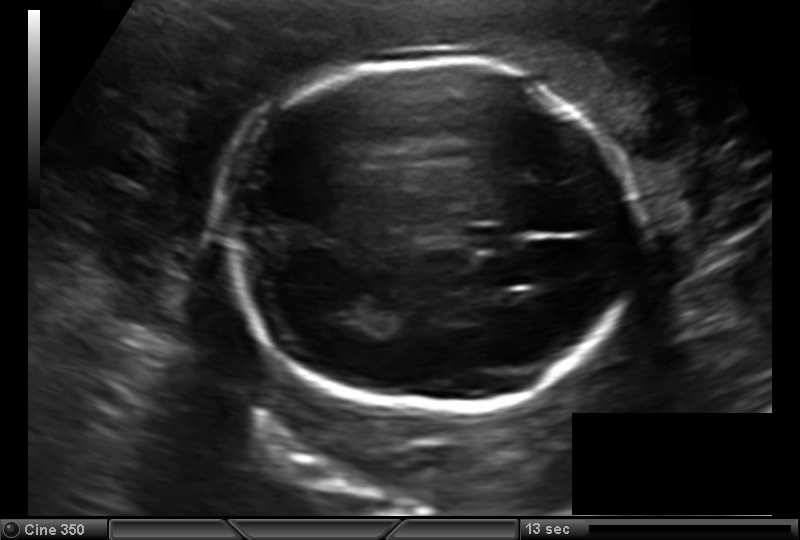
What is the fetal head circumference? Image width is 125.6 mm.

198.9 mm